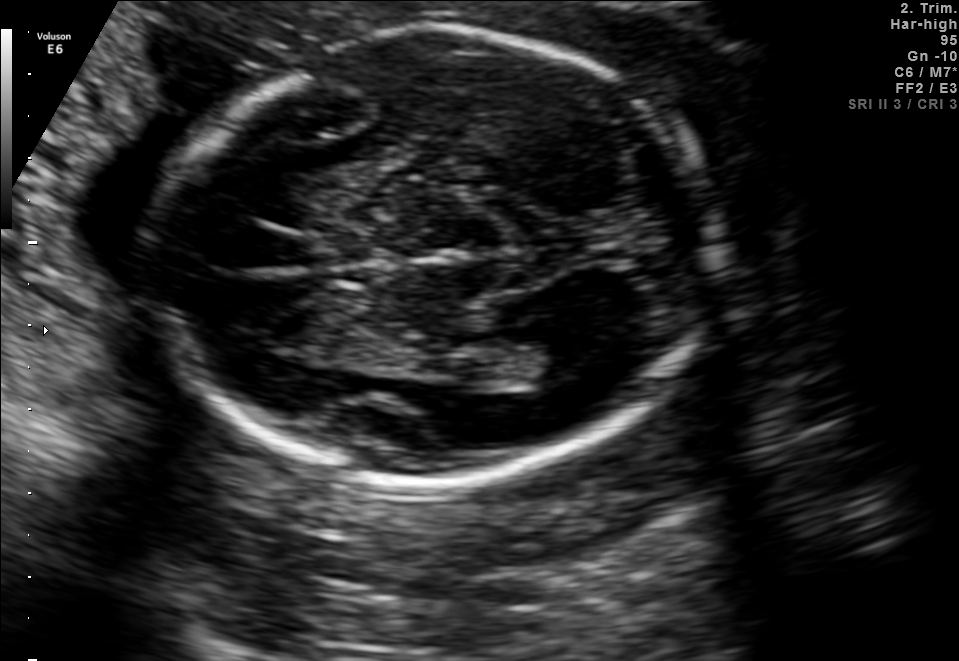
Fetal brain, trans-ventricular plane. Locate the lateral ventricle.

Lateral ventricle: [521,324,604,383]